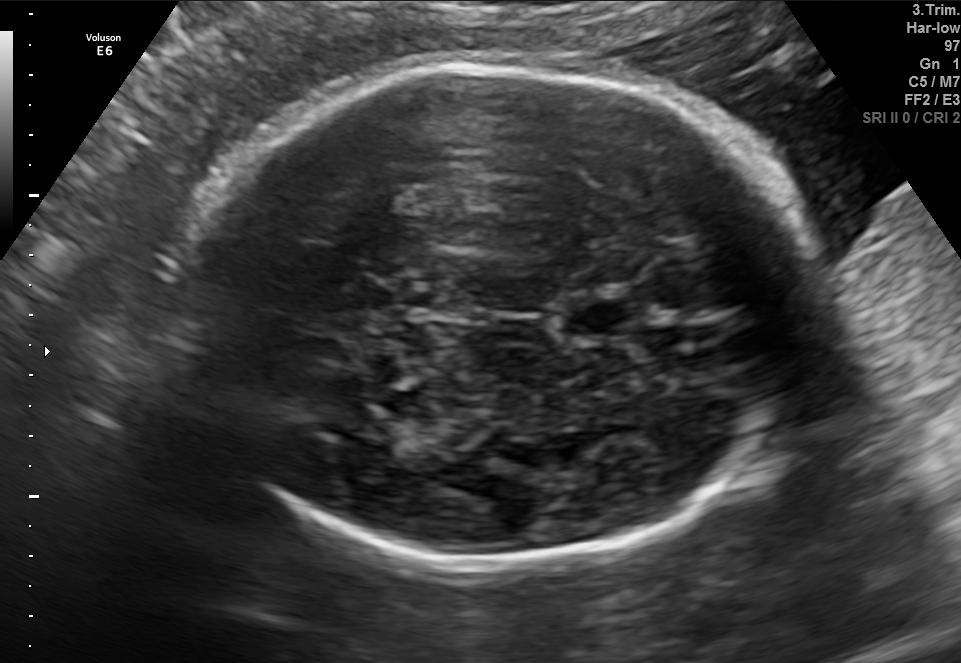
In this fetal brain, trans-thalamic plane, give the bounding box of the cavum septum pellucidum.

[562,298,634,337]